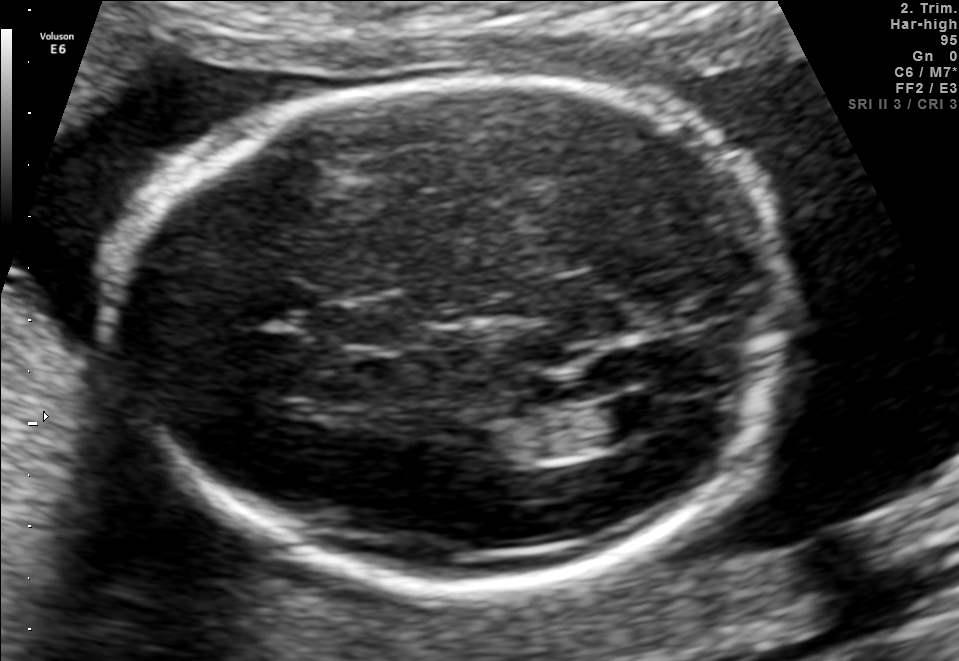
In this fetal brain, trans-ventricular plane, give bounding boxes for the head outline, cavum septum pellucidum (CSP), and lateral ventricle (LV), where visible.

Head: [103,80,786,587]
CSP: [316,301,426,347]
Lateral ventricle: [592,380,680,448]